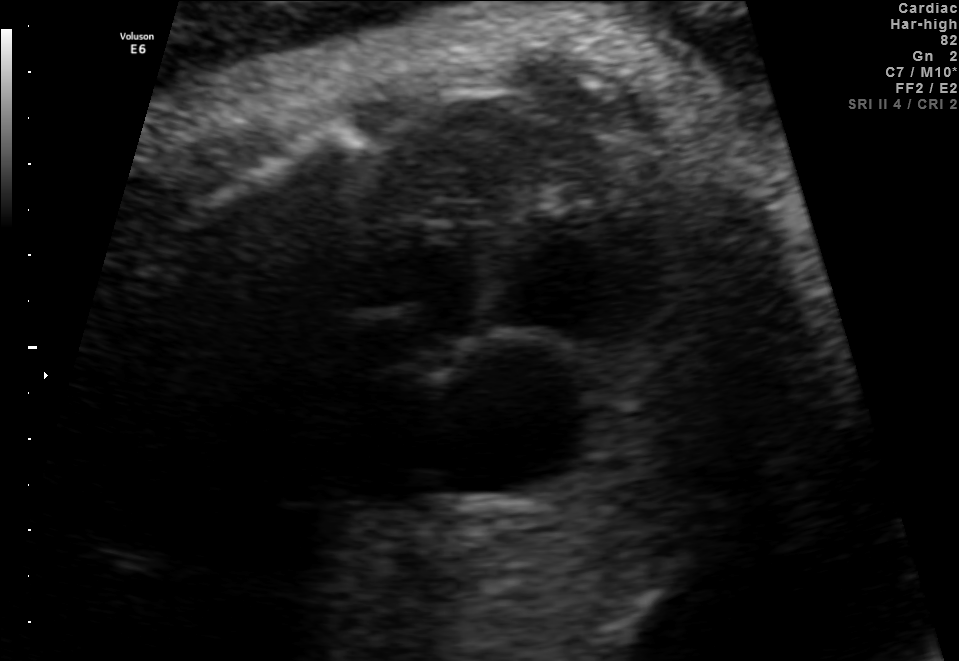
Identify the standard plane in this ultrasound image: fetal abdomen, fetal brain, fetal femur, fetal thorax, maternal cervix, or other. If it's fetal brain and one of the three standard brain planes (trans-thalamic, trans-cerebellum, trans-ventricular), name which.

Fetal thorax